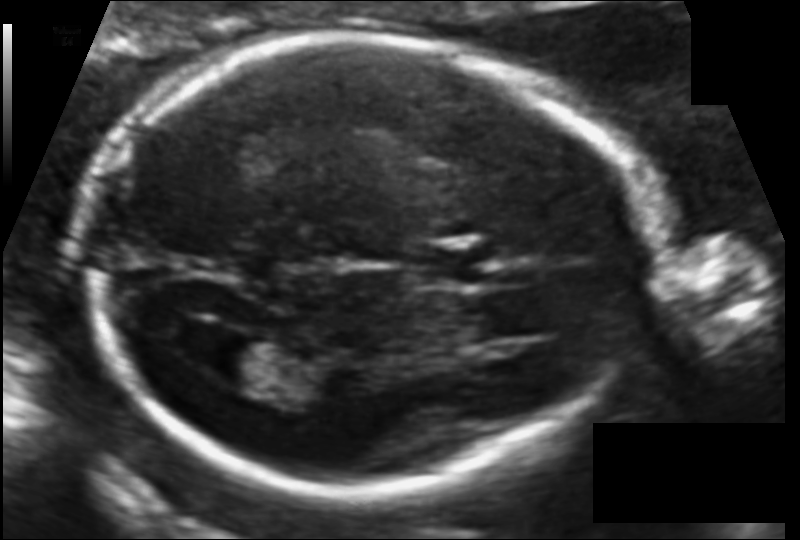
In this fetal head ultrasound, give the bounding box of the lateral ventricle. Image width: 87.0 mm.

[190,318,279,392]